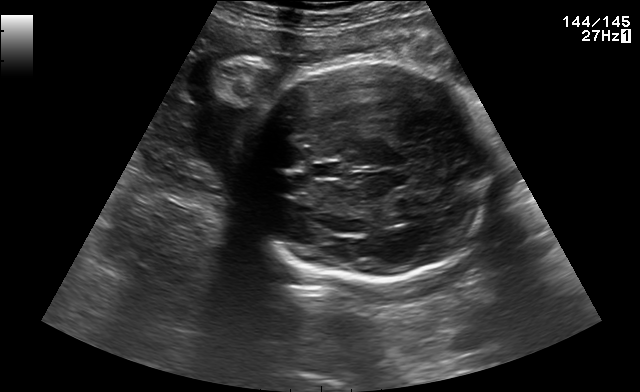
Classify this ultrasound image as one of these — fetal abdomen, fetal brain, fetal femur, fetal thorax, maternal cervix, or other. If it's fetal brain and one of the three standard brain planes (trans-thalamic, trans-cerebellum, trans-ventricular), name which.

Fetal brain (trans-thalamic plane)